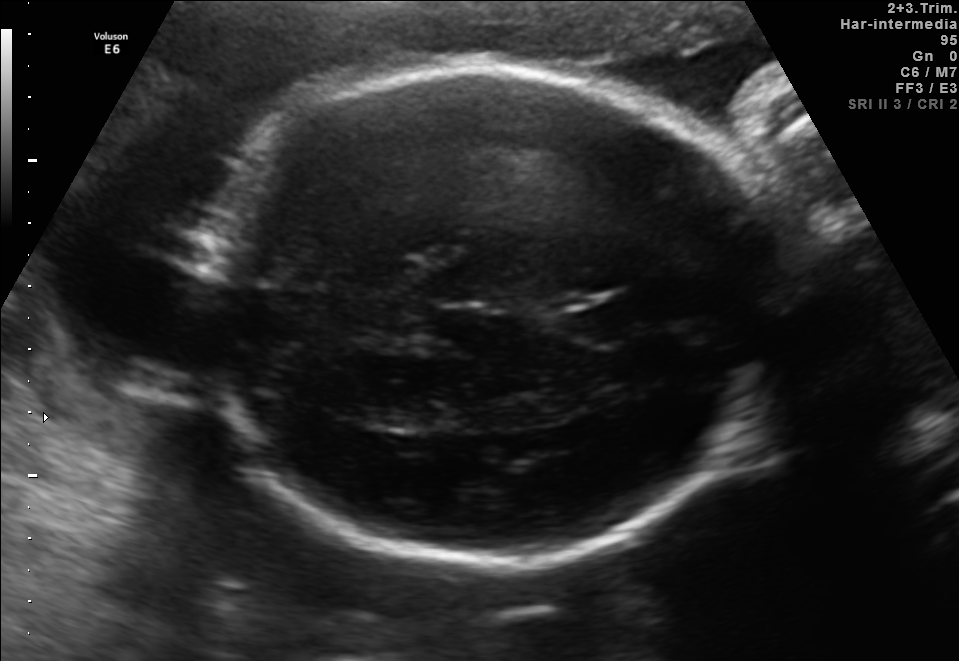
In this fetal brain, trans-thalamic plane, give bounding boxes for the head outline, cavum septum pellucidum (CSP), and lateral ventricle (LV), where visible.

Head: [191,68,786,561]
CSP: [571,289,650,347]
Lateral ventricle: [344,393,432,431]